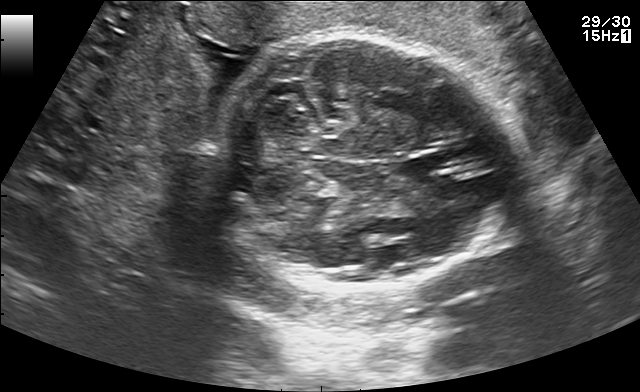
Fetal brain, trans-cerebellum plane. Where is the fetal head?

Head bounding box: [216,33,505,291]